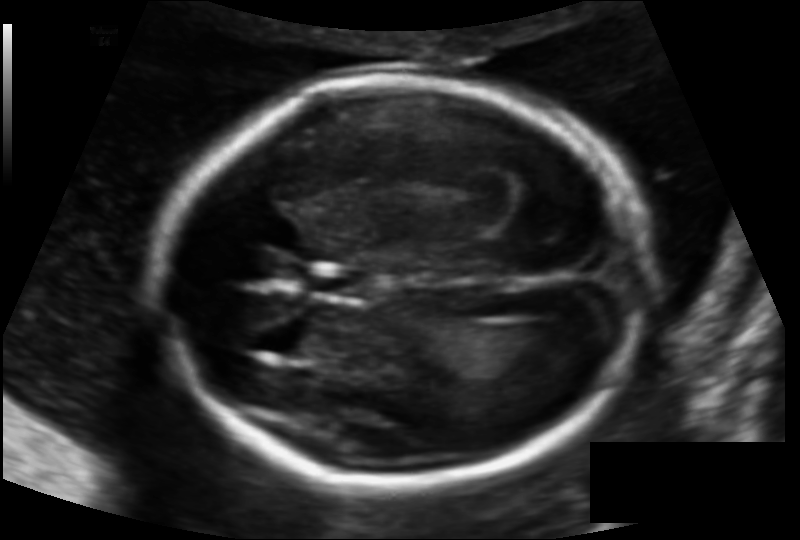
Fetal head ultrasound. Image width: 97.8 mm. Locate the fetal head.

Head: [155,83,645,484]